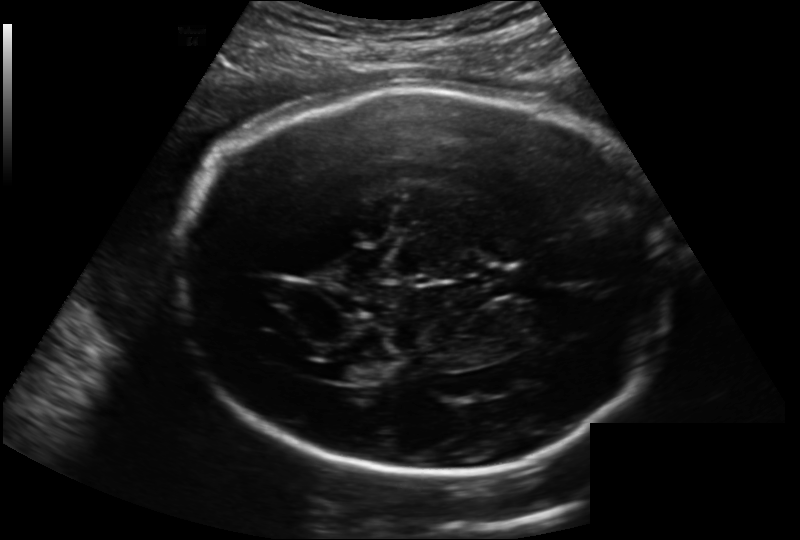
In this fetal head ultrasound, give the bounding box of the lateral ventricle. Image width: 161.8 mm.

[332,360,377,382]